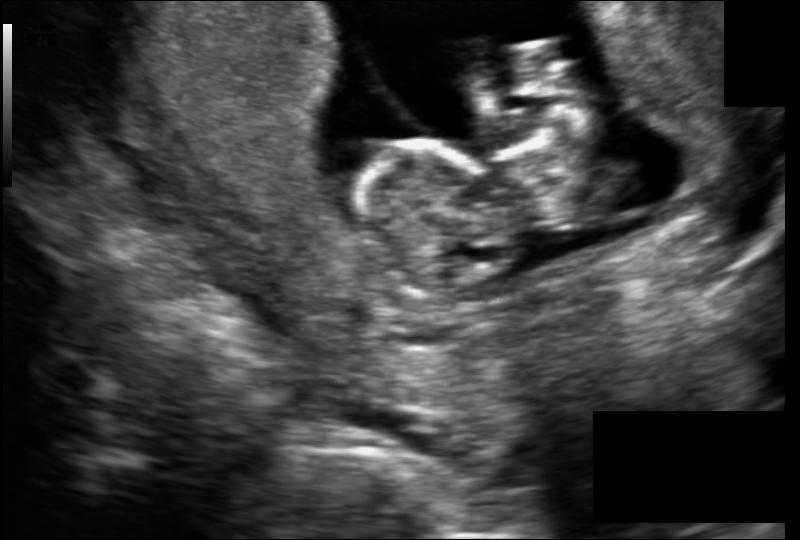
Estimate the fetal head circumference from this 2D ultrasound. Image width: 97.2 mm.

Head circumference: 62.3 mm.